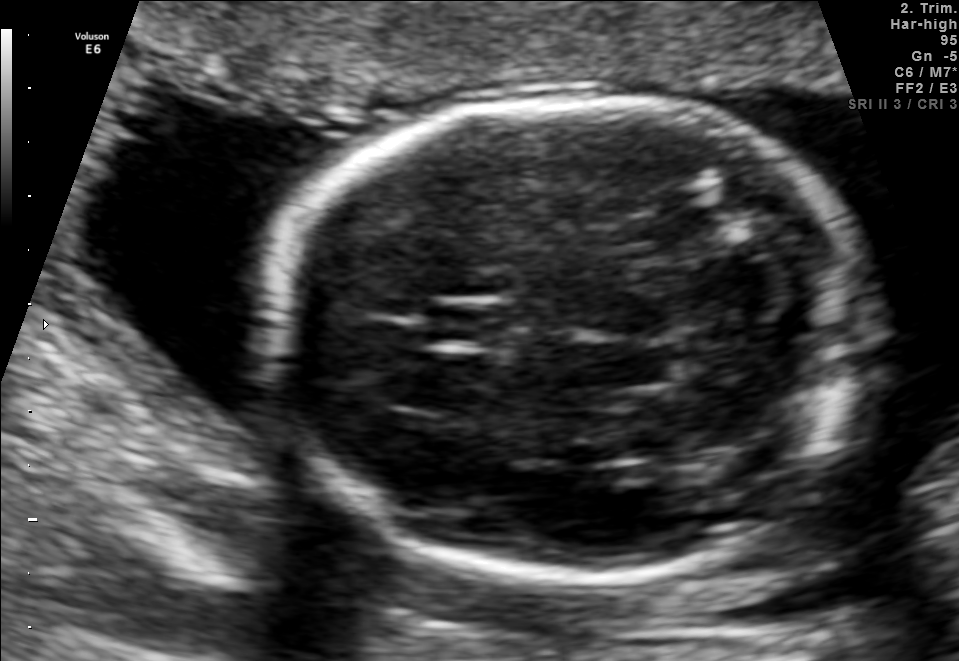
Fetal brain, trans-cerebellum plane. Give [x1,y1,x2,y2] bounding boxes for each visible structure among: fetal head, CSP, LV.

Head: [268,101,867,576]